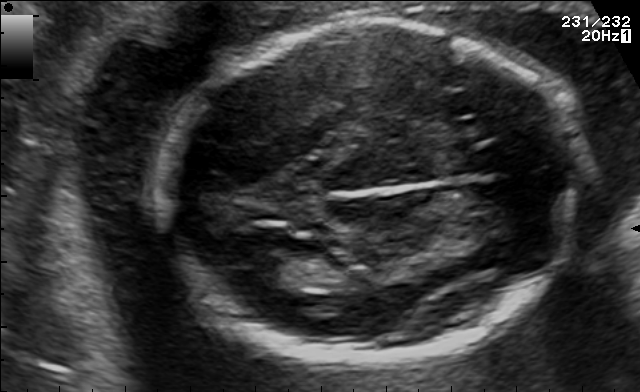
Classify this ultrasound image as one of these — fetal abdomen, fetal brain, fetal femur, fetal thorax, maternal cervix, or other. If it's fetal brain and one of the three standard brain planes (trans-thalamic, trans-cerebellum, trans-ventricular), name which.

Fetal brain (trans-thalamic plane)